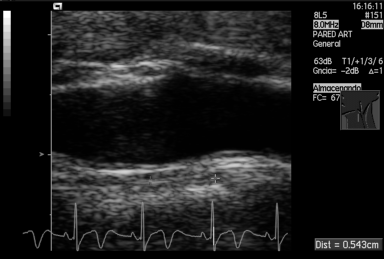
This is a 2D ultrasound frame. Does it show fetal abdomen, fetal brain, fetal femur, fetal thorax, maternal cervix, or other? If it's fetal brain and one of the three standard brain planes (trans-thalamic, trans-cerebellum, trans-ventricular), name which.

Other